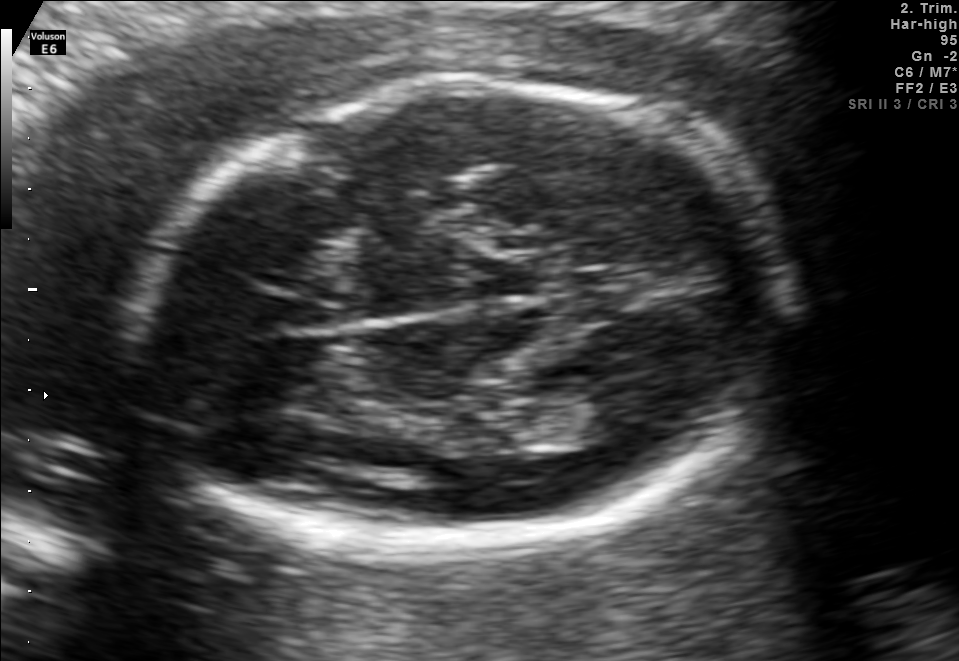
Fetal brain, trans-thalamic plane. Where is the lateral ventricle?

Lateral ventricle bounding box: [551,384,639,448]